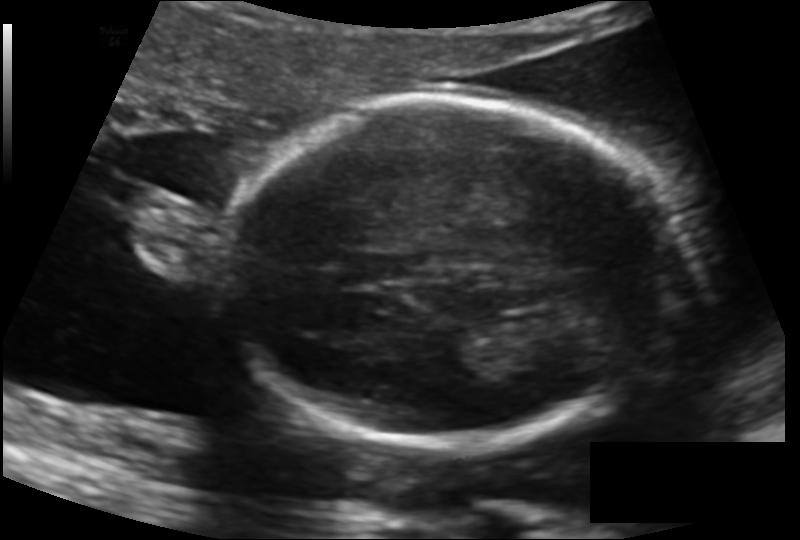
Estimate the fetal head circumference from this 2D ultrasound.

Head circumference: 177.7 mm (image width 111.0 mm).